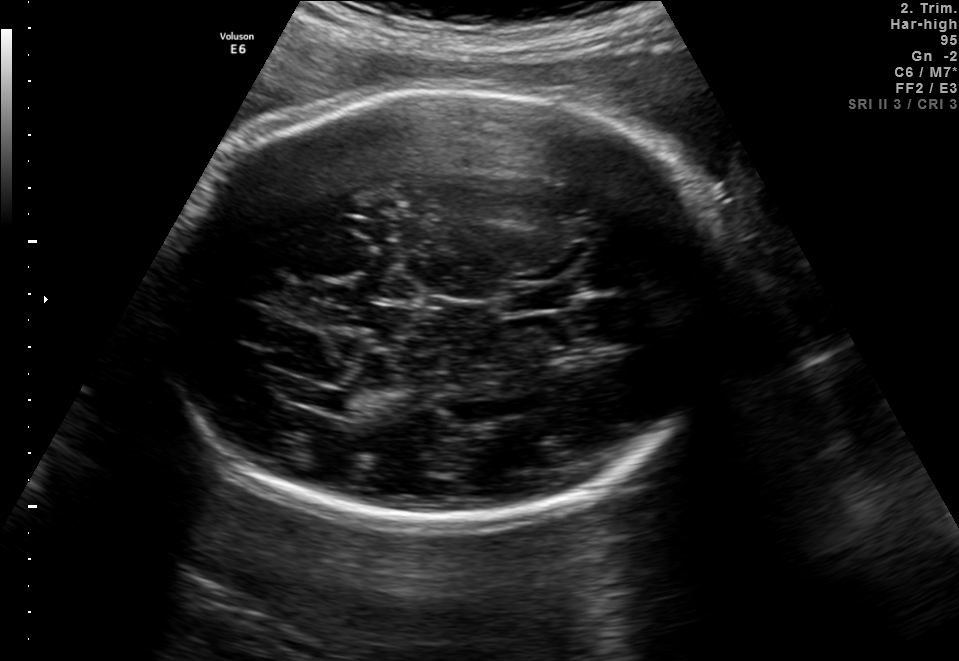
In this fetal brain, trans-thalamic plane, give bounding boxes for the head outline, cavum septum pellucidum (CSP), and lateral ventricle (LV), where visible.

Head: [160,89,731,524]
CSP: [504,284,568,312]
Lateral ventricle: [284,377,357,419]